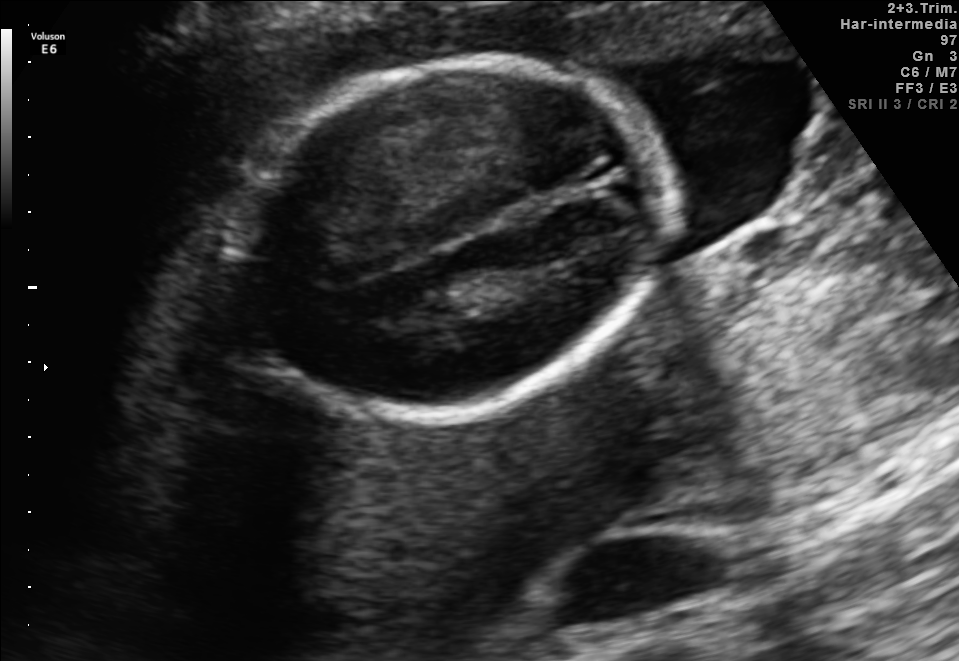
Classify this ultrasound image as one of these — fetal abdomen, fetal brain, fetal femur, fetal thorax, maternal cervix, or other. If it's fetal brain and one of the three standard brain planes (trans-thalamic, trans-cerebellum, trans-ventricular), name which.

Fetal brain (trans-thalamic plane)